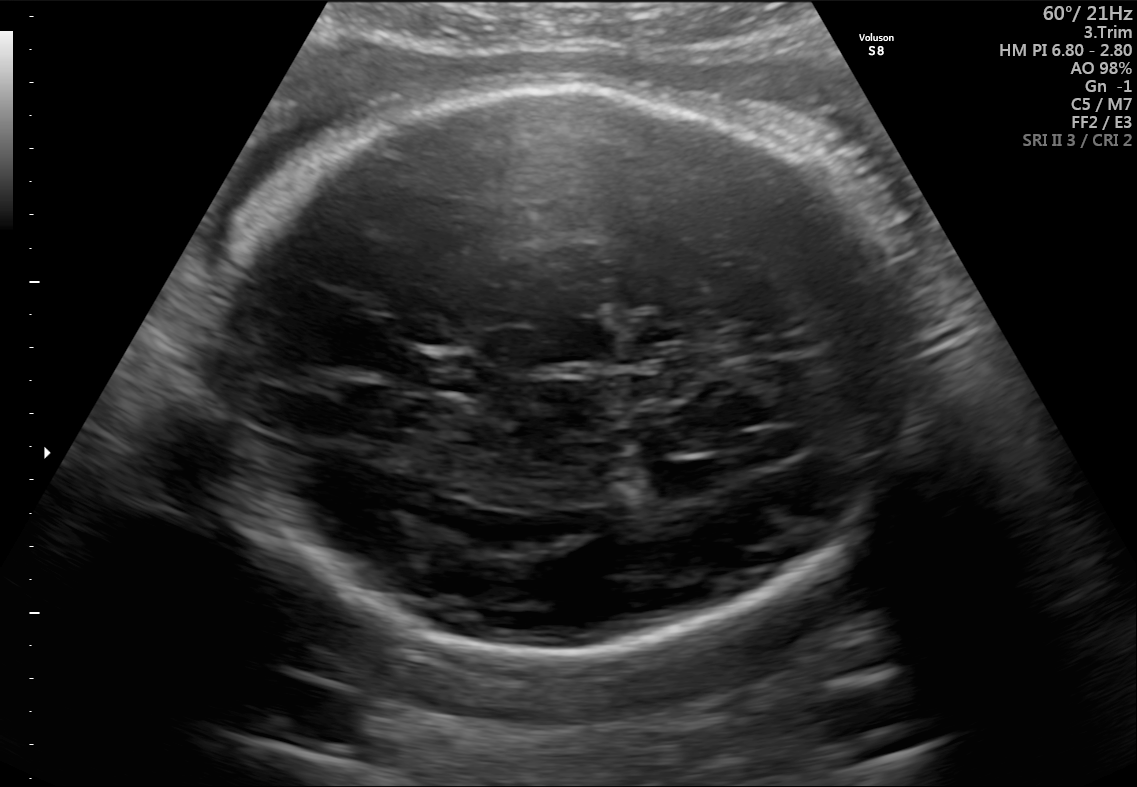
Which standard ultrasound plane is shown: fetal abdomen, fetal brain, fetal femur, fetal thorax, maternal cervix, or other? If it's fetal brain and one of the three standard brain planes (trans-thalamic, trans-cerebellum, trans-ventricular), name which.

Fetal brain (trans-thalamic plane)